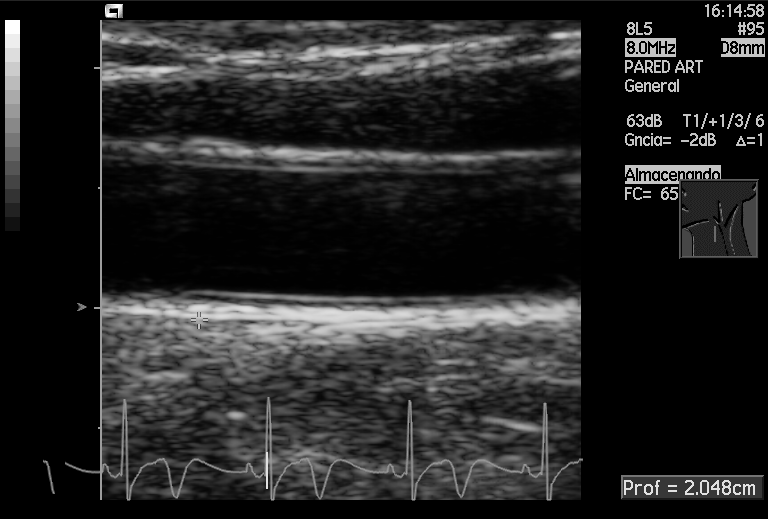
Classify this ultrasound image as one of these — fetal abdomen, fetal brain, fetal femur, fetal thorax, maternal cervix, or other. If it's fetal brain and one of the three standard brain planes (trans-thalamic, trans-cerebellum, trans-ventricular), name which.

Other